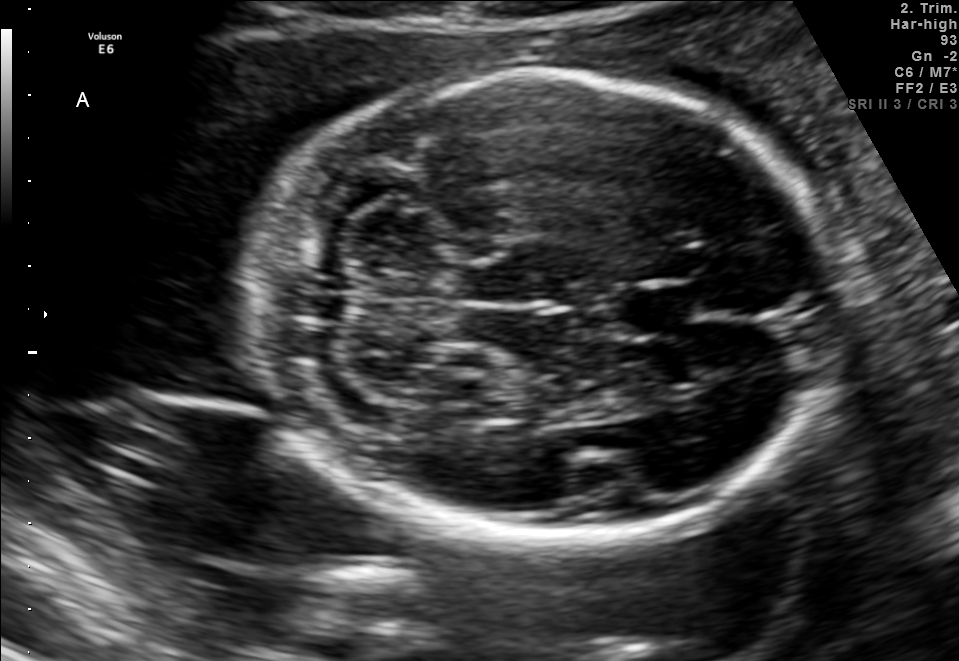
Classify this ultrasound image as one of these — fetal abdomen, fetal brain, fetal femur, fetal thorax, maternal cervix, or other. If it's fetal brain and one of the three standard brain planes (trans-thalamic, trans-cerebellum, trans-ventricular), name which.

Fetal brain (trans-cerebellum plane)